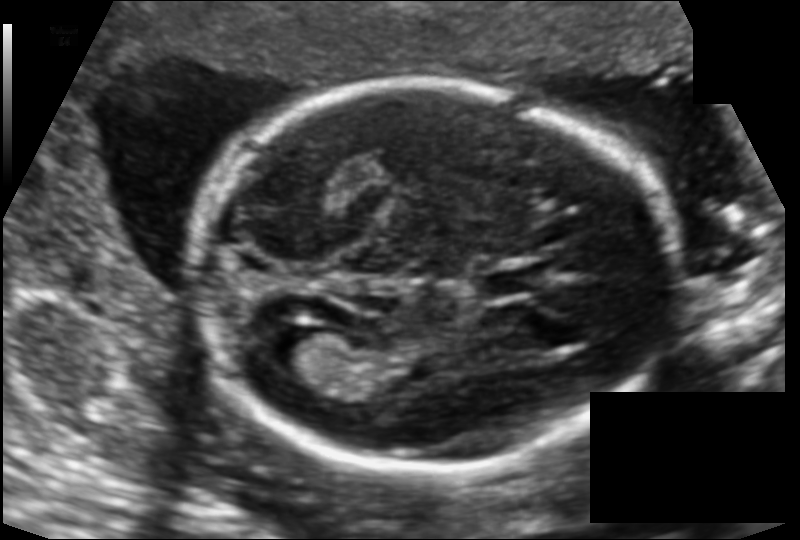
Fetal head ultrasound. Image width: 98.8 mm. Locate the fetal head and, if visible, the cavum septum pellucidum (CSP) and lateral ventricle (LV). Give bounding boxes as [x1,y1,x2,y2].

Head: [192,83,678,469]
CSP: [483,263,543,300]
Lateral ventricle: [255,312,344,387]